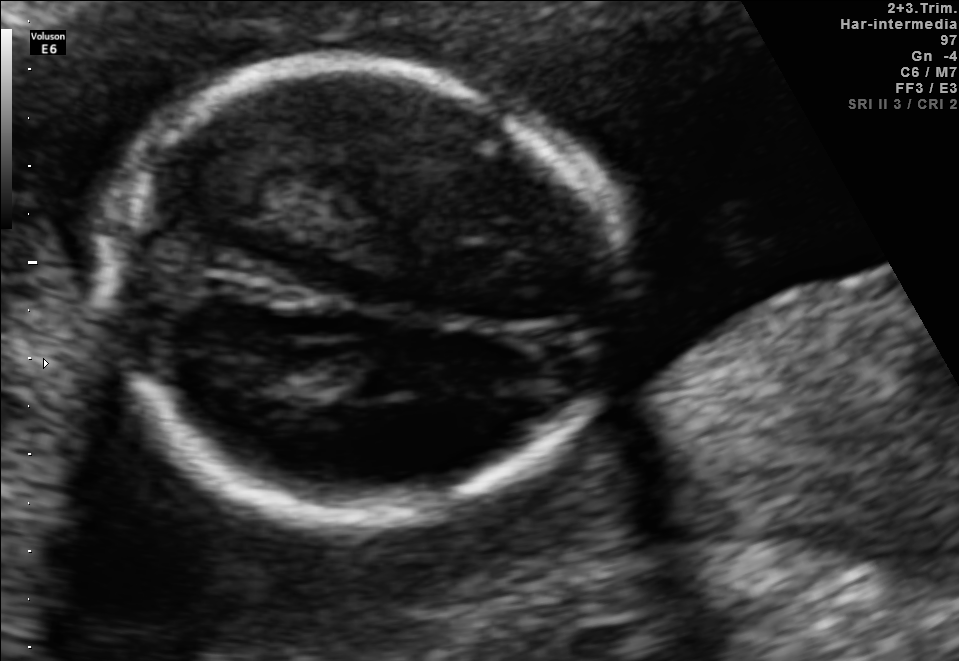
Fetal brain, trans-thalamic plane. Where is the fetal head?

Head bounding box: [99,66,624,527]